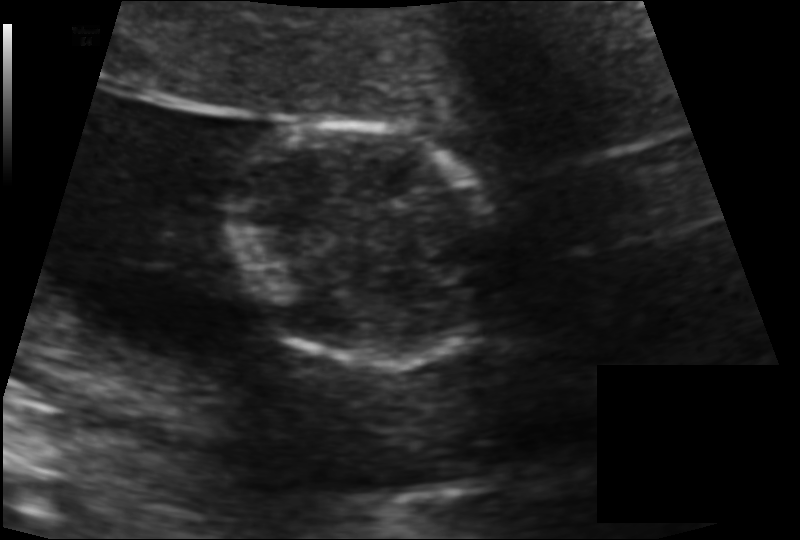
Estimate the fetal head circumference from this 2D ultrasound. Image width: 91.8 mm.

Head circumference: 96.8 mm.